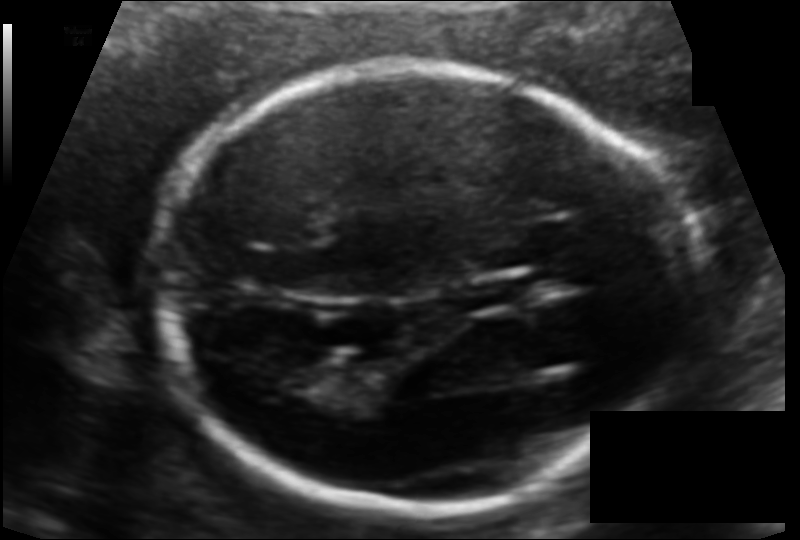
Fetal head ultrasound. Image width: 85.9 mm. Locate the cavum septum pellucidum.

CSP: [462,275,533,315]